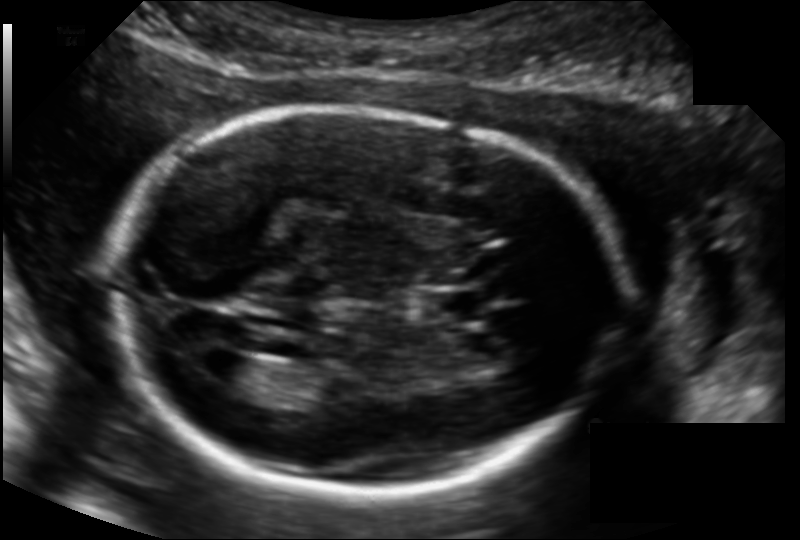
Estimate the fetal head circumference from this 2D ultrasound. Image width: 107.7 mm.

Head circumference: 193.8 mm.